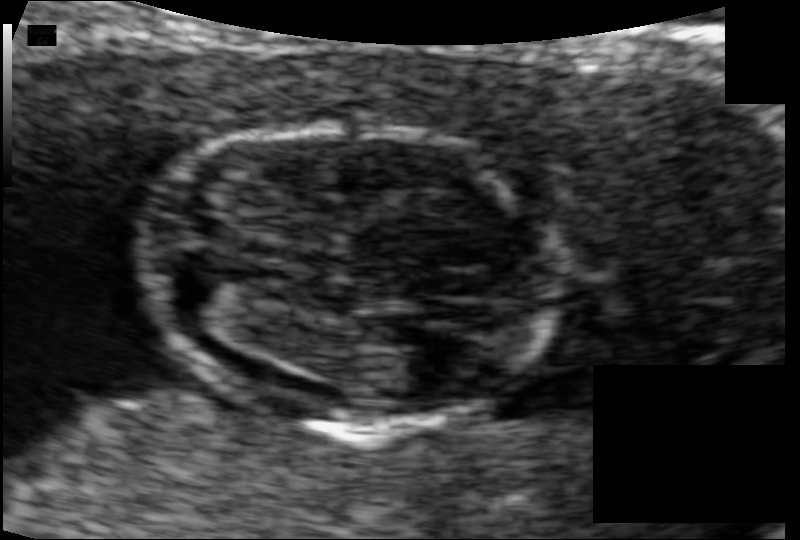
Estimate the fetal head circumference from this 2D ultrasound. Image width: 52.6 mm.

Head circumference: 77.7 mm.